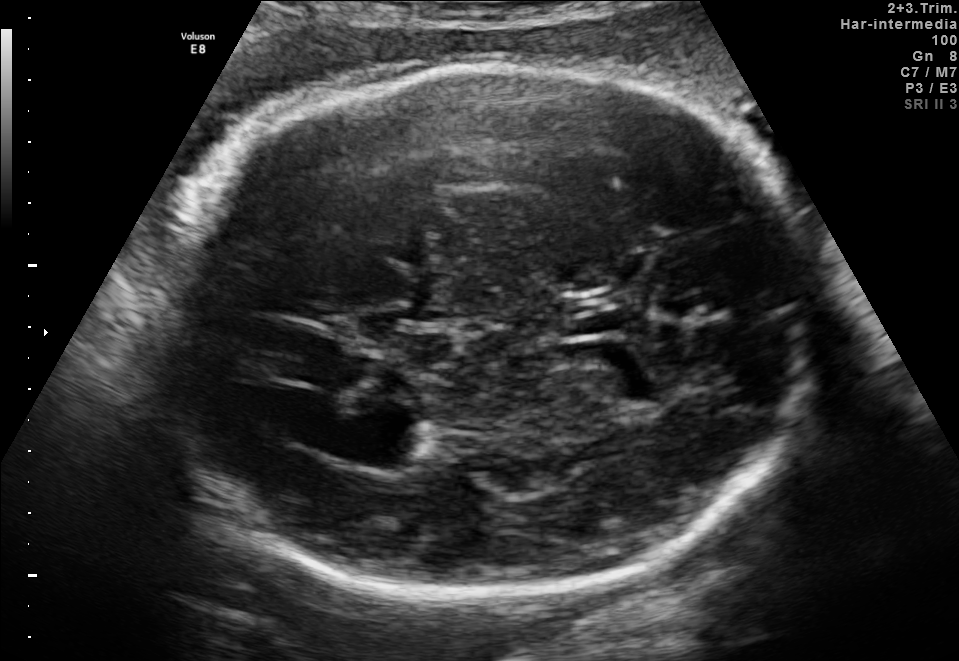
In this fetal brain, trans-thalamic plane, give bounding boxes for the head outline, cavum septum pellucidum (CSP), and lateral ventricle (LV), where visible.

Head: [144,64,815,595]
Lateral ventricle: [361,417,434,466]